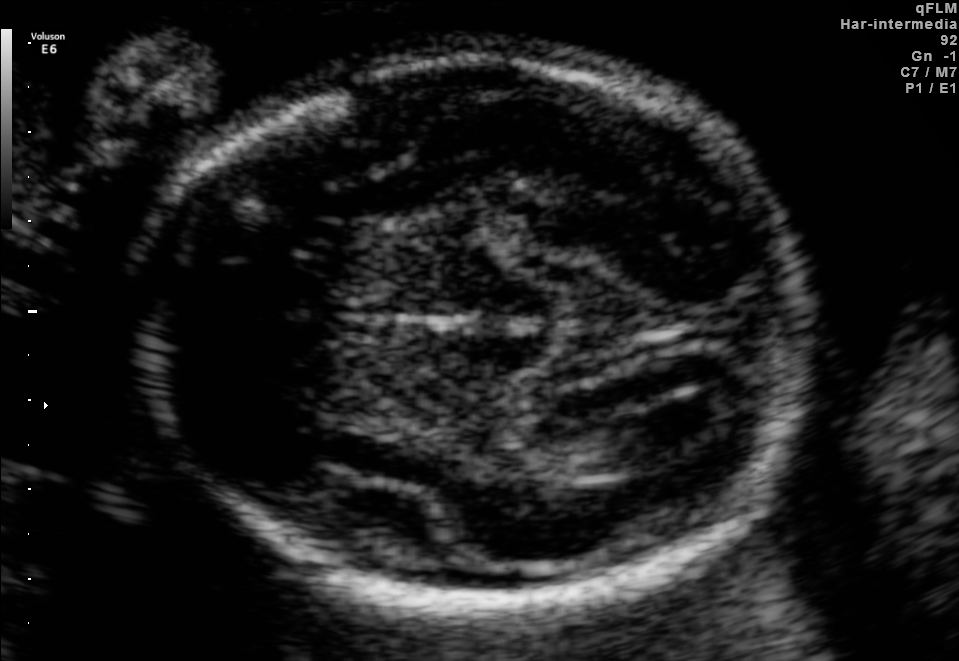
In this fetal brain, trans-thalamic plane, give the bounding box of the lateral ventricle.

[554,395,710,481]